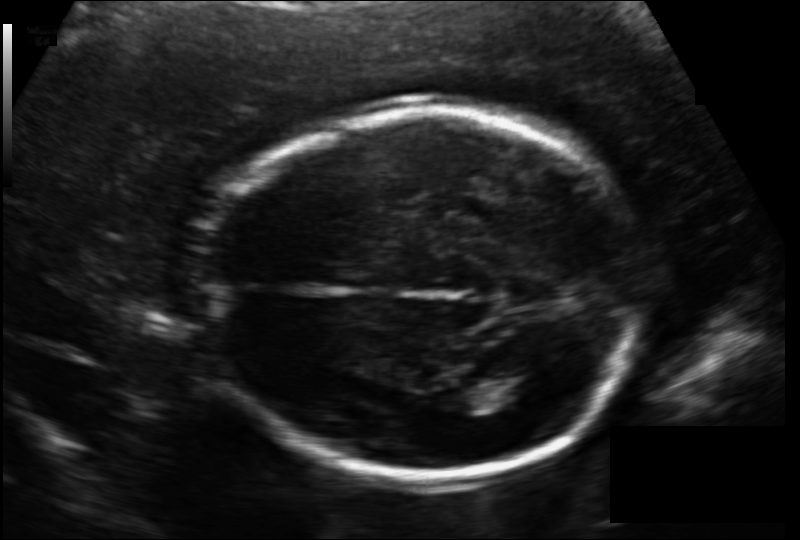
From this fetal ultrasound, estimate the head circumference (image width 106.6 mm).

Head circumference: 177.0 mm.